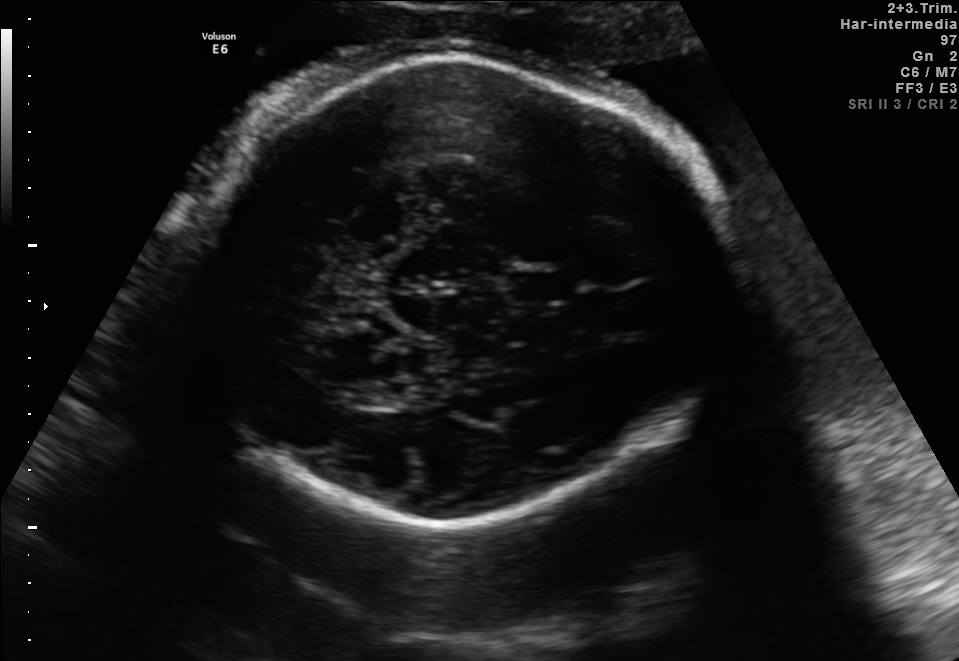
Fetal brain, trans-thalamic plane. Where is the cavum septum pellucidum?

CSP bounding box: [506,273,568,300]